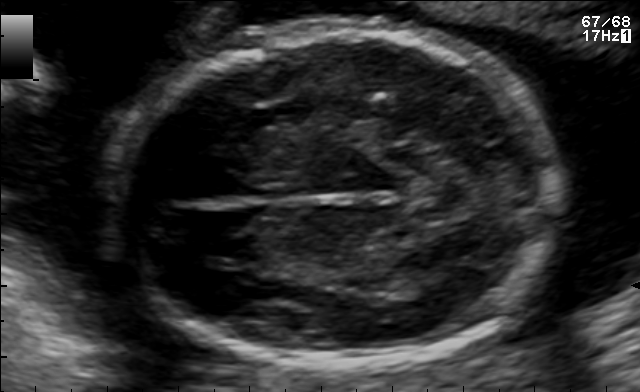
Fetal brain, trans-thalamic plane. Locate the fetal head and, if visible, the cavum septum pellucidum (CSP) and lateral ventricle (LV). Give bounding boxes as [x1,y1,x2,y2].

Head: [107,32,556,362]